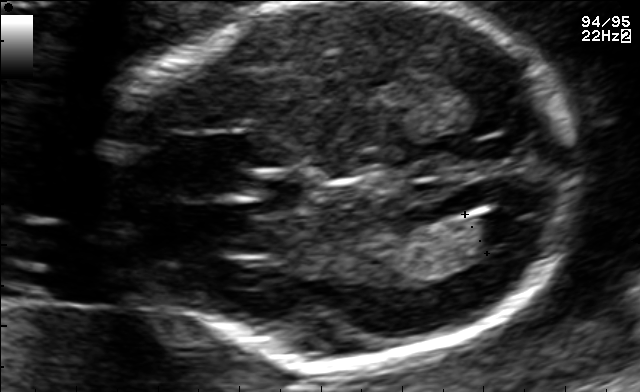
Fetal brain, trans-ventricular plane. Locate the fetal head and, if visible, the cavum septum pellucidum (CSP) and lateral ventricle (LV). Give bounding boxes as [x1,y1,x2,y2].

Head: [94,1,595,377]
CSP: [236,180,299,210]
Lateral ventricle: [465,200,538,252]